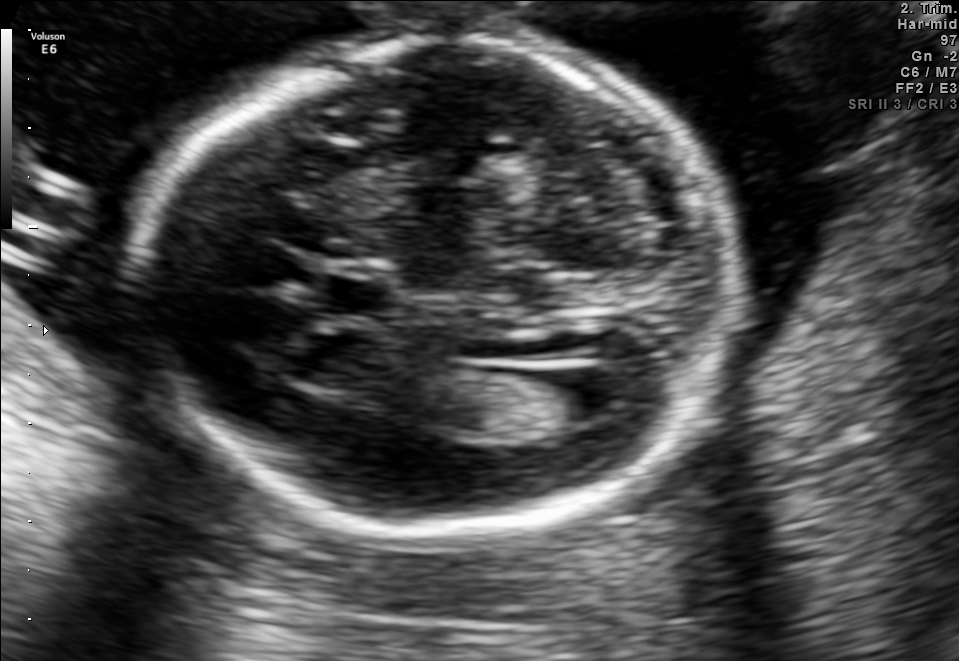
Fetal brain, trans-ventricular plane. Locate the fetal head and, if visible, the cavum septum pellucidum (CSP) and lateral ventricle (LV). Give bounding boxes as [x1,y1,x2,y2].

Head: [134,32,743,541]
CSP: [324,277,390,315]
Lateral ventricle: [544,368,627,429]